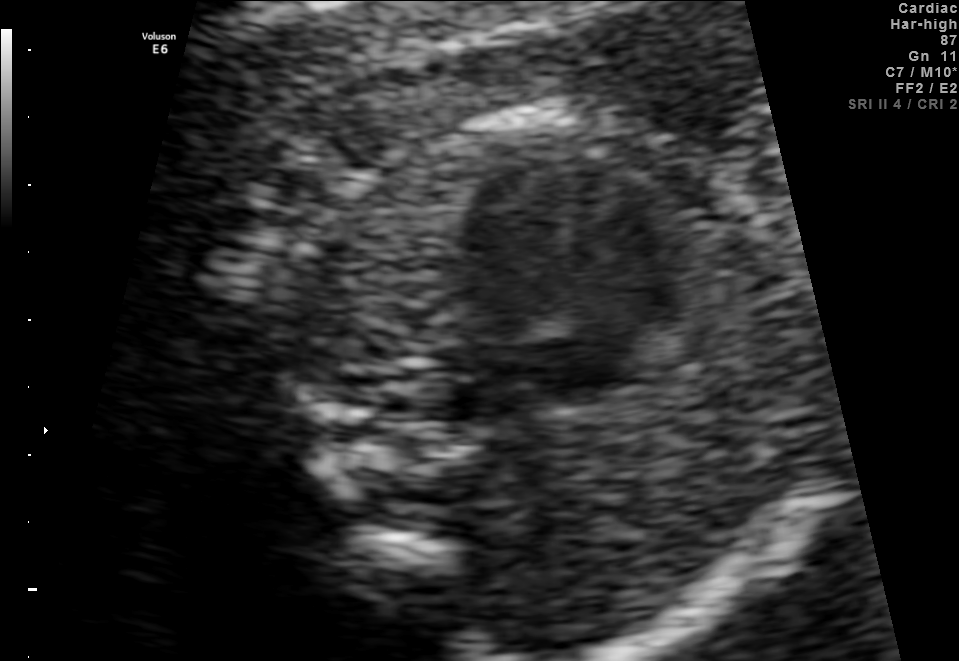
Which standard ultrasound plane is shown: fetal abdomen, fetal brain, fetal femur, fetal thorax, maternal cervix, or other? If it's fetal brain and one of the three standard brain planes (trans-thalamic, trans-cerebellum, trans-ventricular), name which.

Fetal thorax